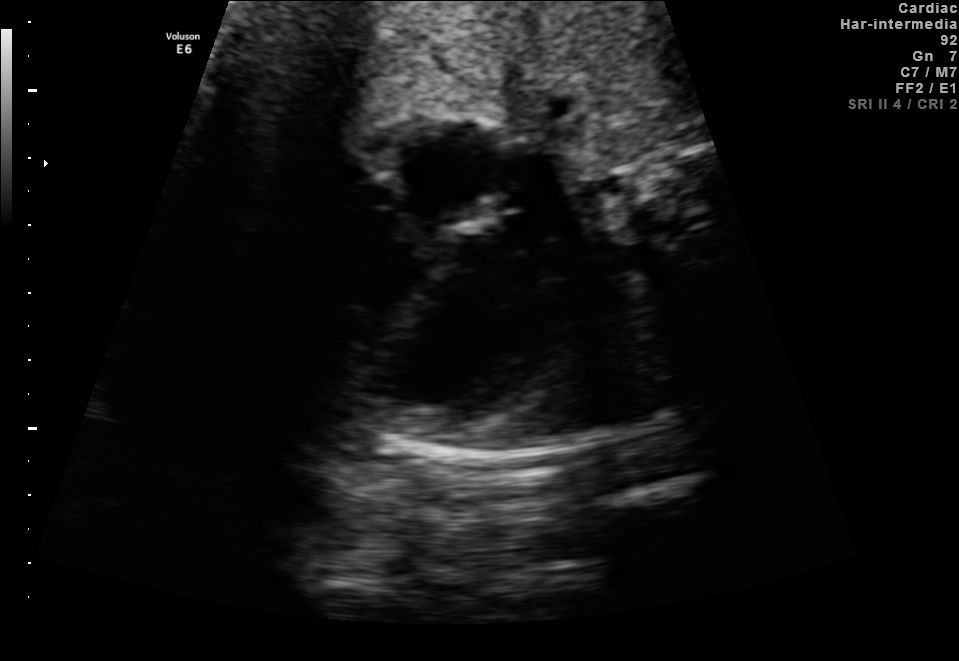
Identify the standard plane in this ultrasound image: fetal abdomen, fetal brain, fetal femur, fetal thorax, maternal cervix, or other. If it's fetal brain and one of the three standard brain planes (trans-thalamic, trans-cerebellum, trans-ventricular), name which.

Fetal thorax